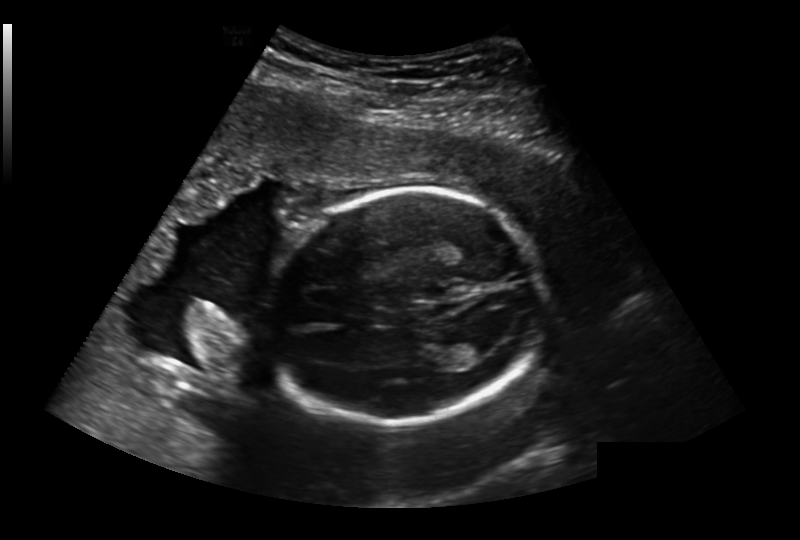
Measure the fetal head circumference shown in this ultrasound image. Image width: 188.7 mm.

Head circumference: 193.1 mm.